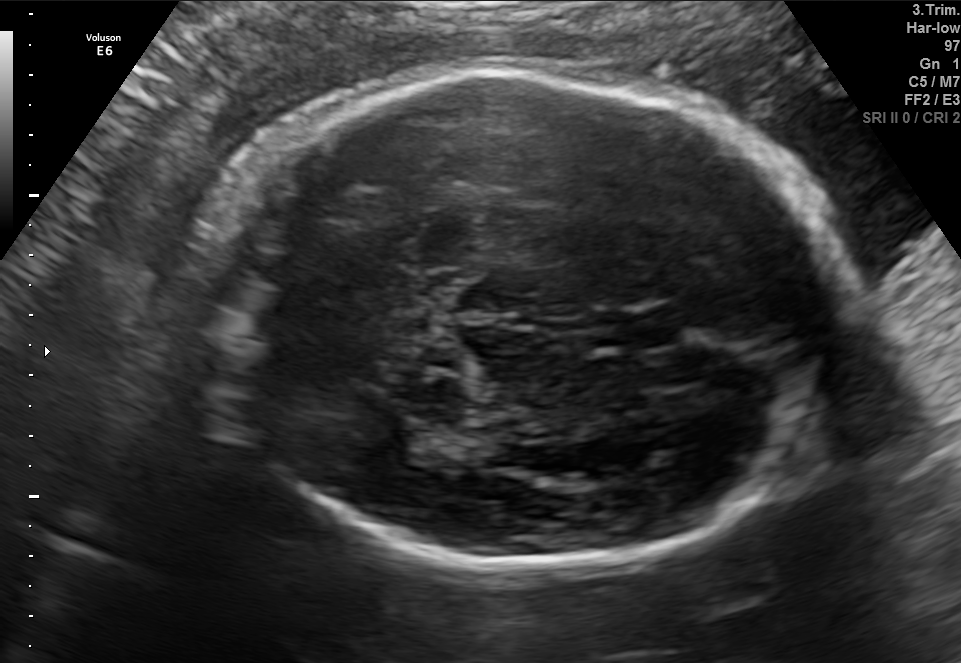
In this fetal brain, trans-thalamic plane, give the bounding box of the cavum septum pellucidum.

[590,310,676,351]